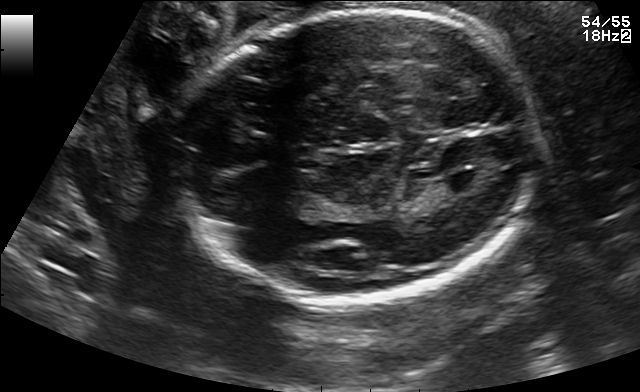
Fetal brain, trans-ventricular plane. Locate the fetal head and, if visible, the cavum septum pellucidum (CSP) and lateral ventricle (LV). Give bounding boxes as [x1,y1,x2,y2].

Head: [168,5,549,307]